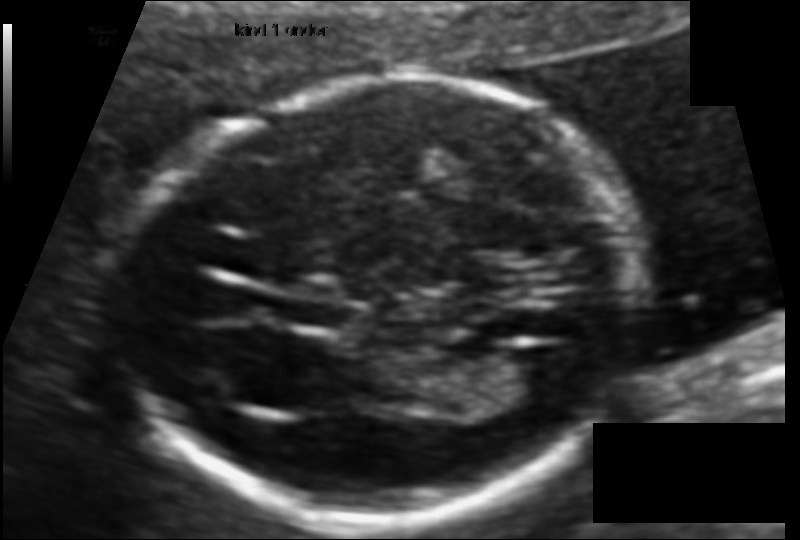
In this fetal head ultrasound, give the bounding box of the lateral ventricle. Image width: 75.7 mm.

[498,342,581,400]